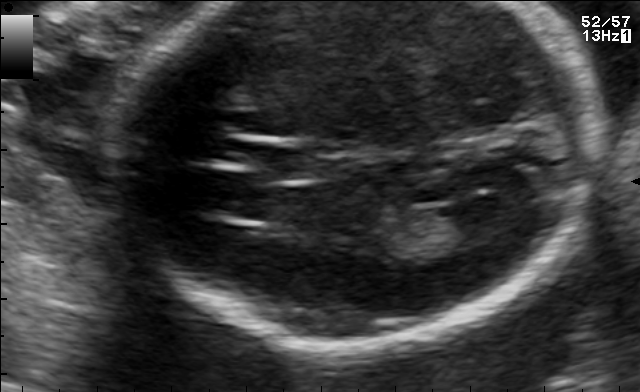
Fetal brain, trans-ventricular plane. Give [x1,y1,x2,y2] bounding boxes for each visible structure among: CSP, LV.

CSP: [246,144,350,180]
Lateral ventricle: [435,185,521,247]